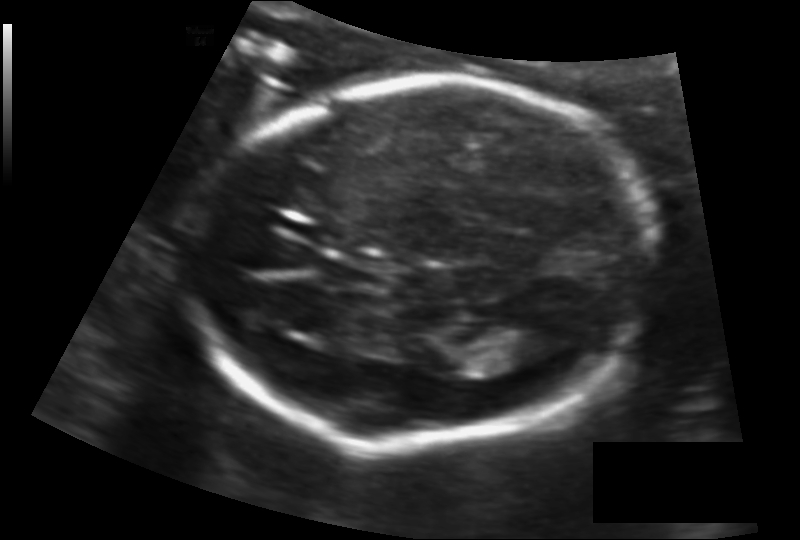
Estimate the fetal head circumference from this 2D ultrasound. Image width: 100.0 mm.

Head circumference: 168.5 mm.